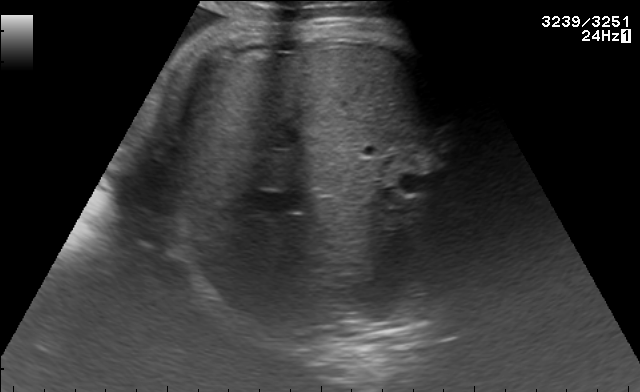
Which standard ultrasound plane is shown: fetal abdomen, fetal brain, fetal femur, fetal thorax, maternal cervix, or other? If it's fetal brain and one of the three standard brain planes (trans-thalamic, trans-cerebellum, trans-ventricular), name which.

Fetal abdomen